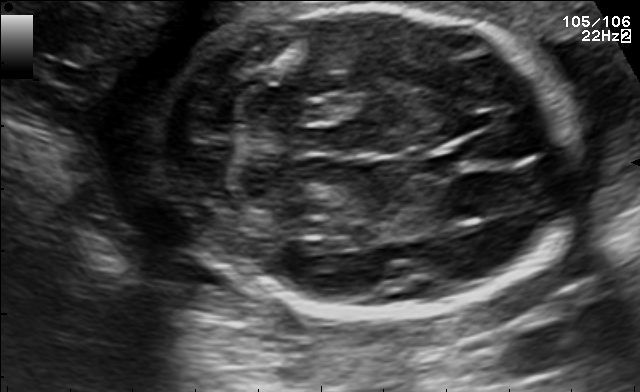
In this fetal brain, trans-cerebellum plane, give bounding boxes for the head outline, cavum septum pellucidum (CSP), and lateral ventricle (LV), where visible.

Head: [156,5,579,314]
CSP: [415,142,476,184]